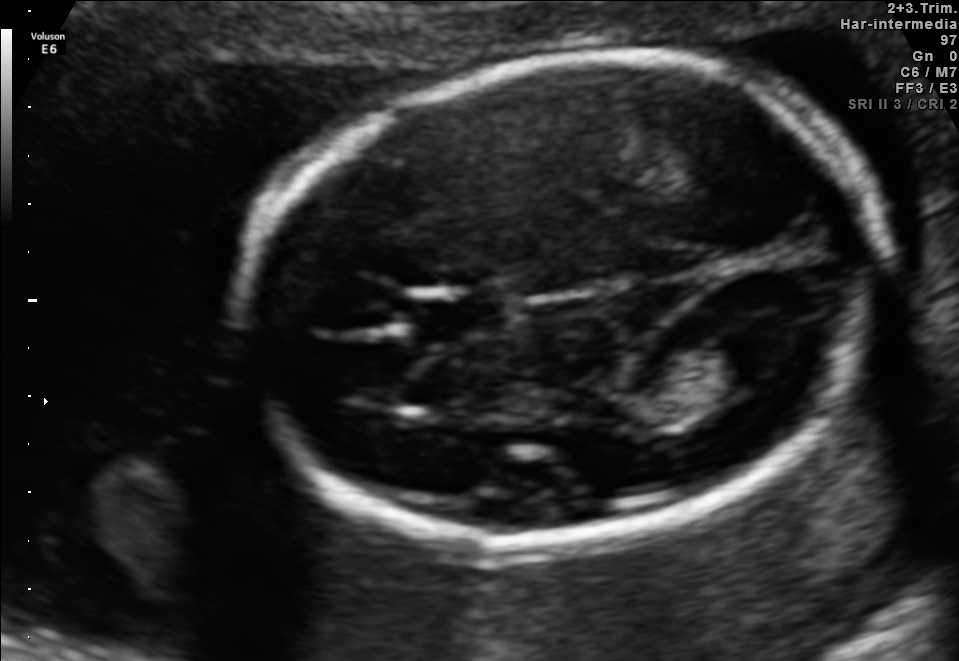
In this fetal brain, trans-ventricular plane, give bounding boxes for the head outline, cavum septum pellucidum (CSP), and lateral ventricle (LV), where visible.

Head: [235,49,896,564]
CSP: [407,287,521,345]
Lateral ventricle: [702,306,809,395]